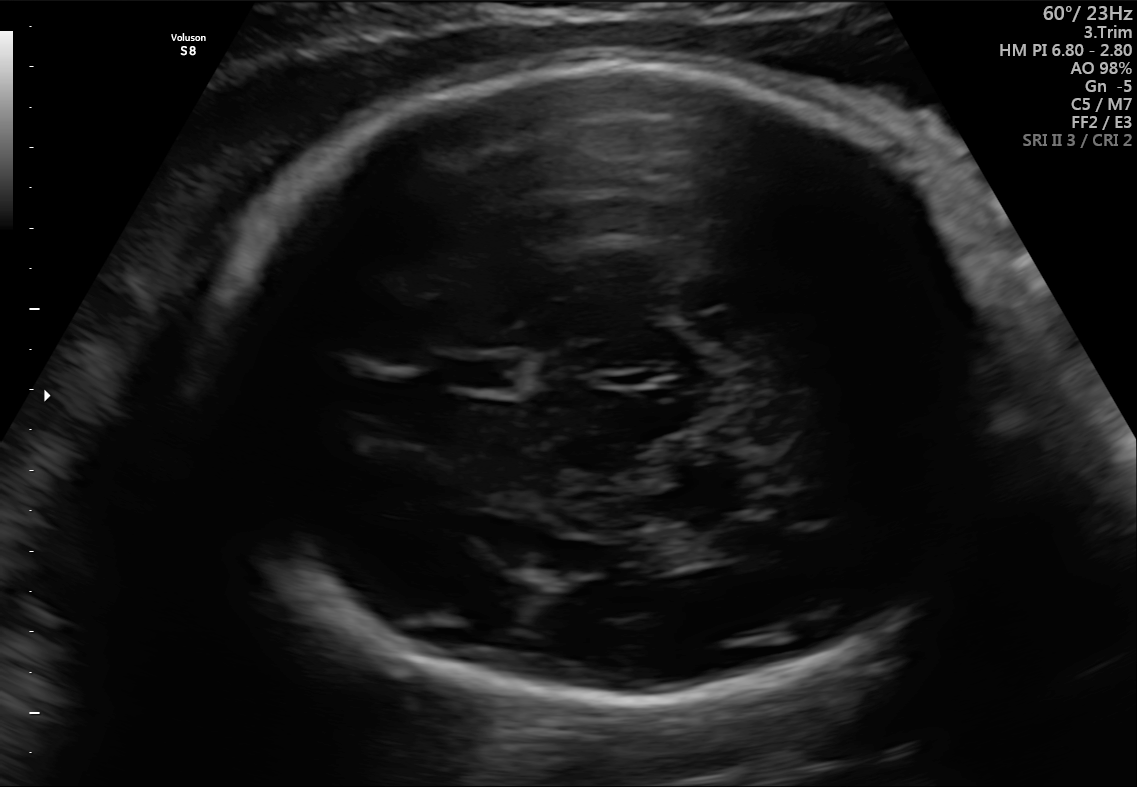
Fetal brain, trans-thalamic plane. Give [x1,y1,x2,y2] bounding boxes for each visible structure among: fetal head, CSP, LV.

Head: [199,64,1026,706]
CSP: [435,355,523,391]
Lateral ventricle: [671,506,777,571]